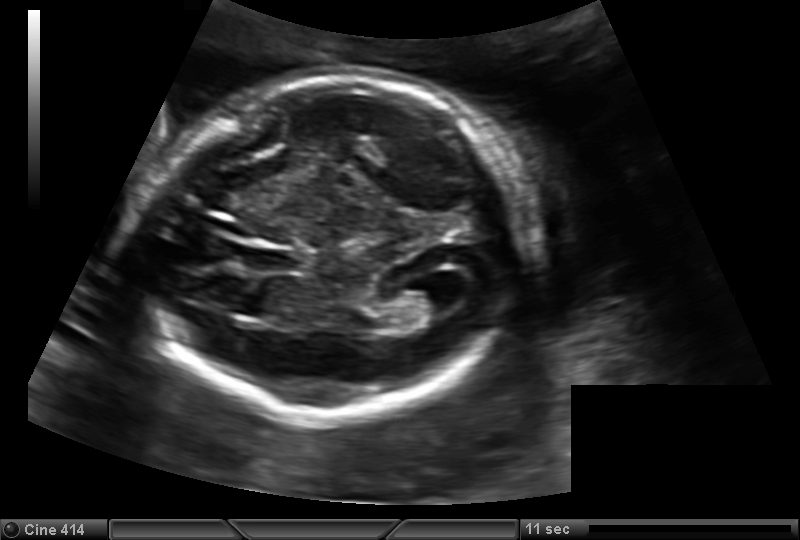
Fetal head ultrasound. Image width: 120.0 mm. Locate the fetal head.

Head: [143,76,523,417]